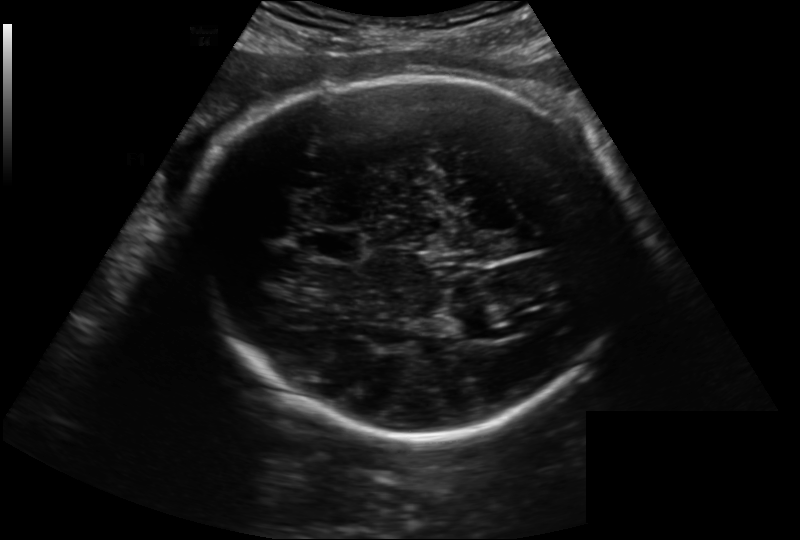
Fetal head ultrasound. Image width: 177.3 mm. Locate the lateral ventricle.

Lateral ventricle: [488,313,537,344]